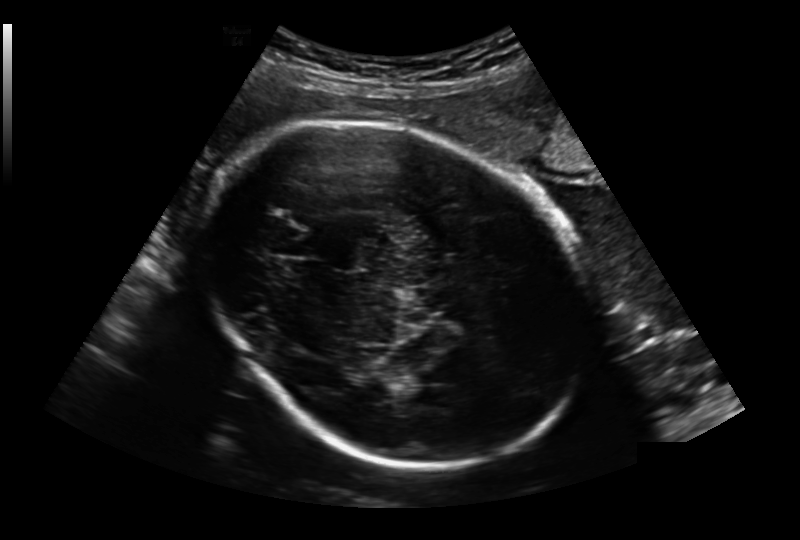
Fetal head ultrasound. Image width: 188.7 mm. Where is the fetal head?

Head bounding box: [202,121,593,465]